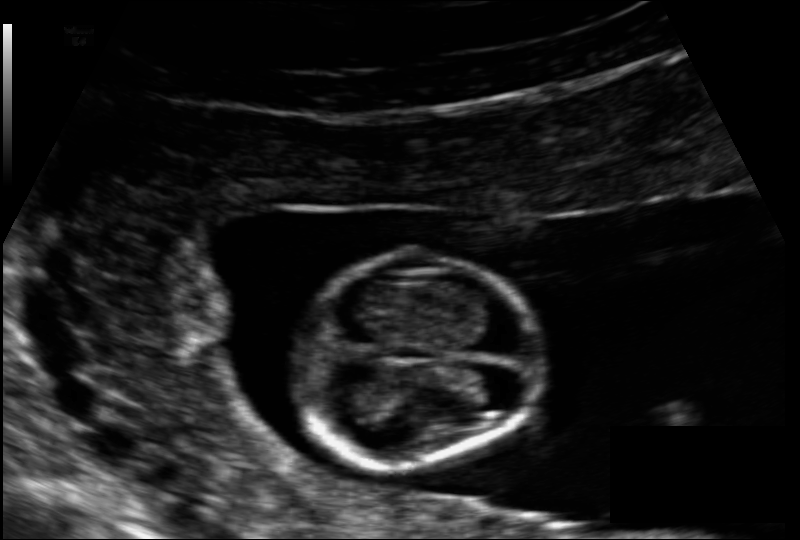
Fetal head ultrasound. Image width: 73.0 mm. Locate the fetal head and, if visible, the cavum septum pellucidum (CSP) and lateral ventricle (LV). Give bounding boxes as [x1,y1,x2,y2].

Head: [284,251,544,471]